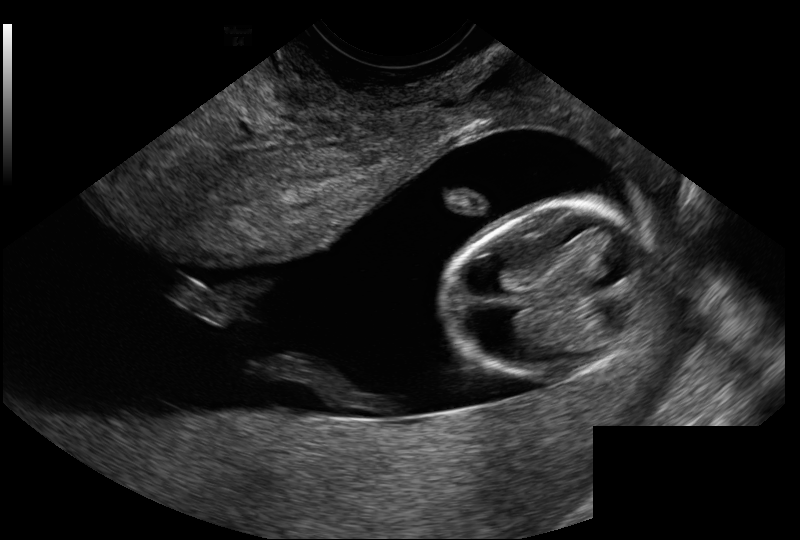
Estimate the fetal head circumference from this 2D ultrasound. Image width: 91.5 mm.

Head circumference: 69.8 mm.